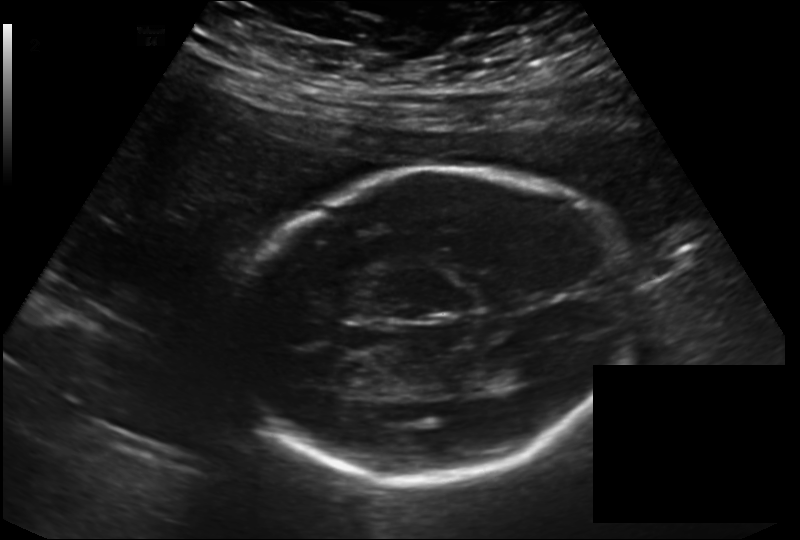
Estimate the fetal head circumference from this 2D ultrasound.

Head circumference: 234.0 mm (image width 158.6 mm).